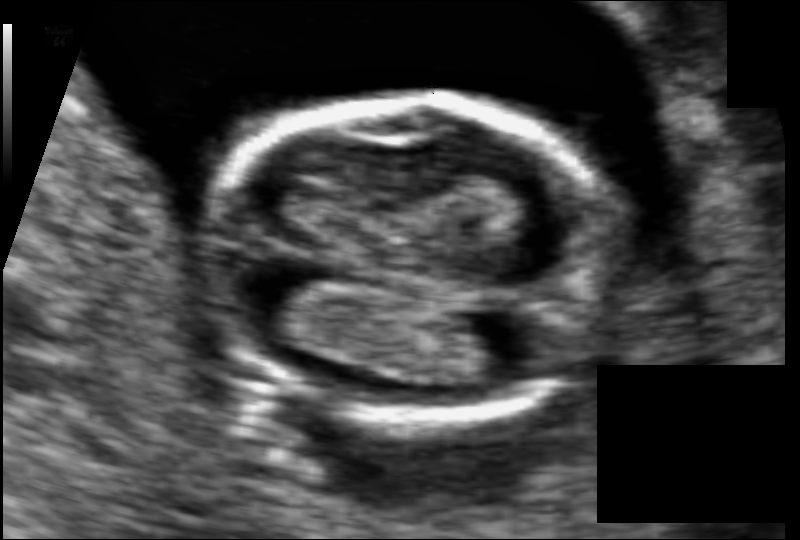
Fetal head ultrasound. Image width: 59.9 mm. Locate the fetal head and, if visible, the cavum septum pellucidum (CSP) and lateral ventricle (LV). Give bounding boxes as [x1,y1,x2,y2].

Head: [209,97,630,418]